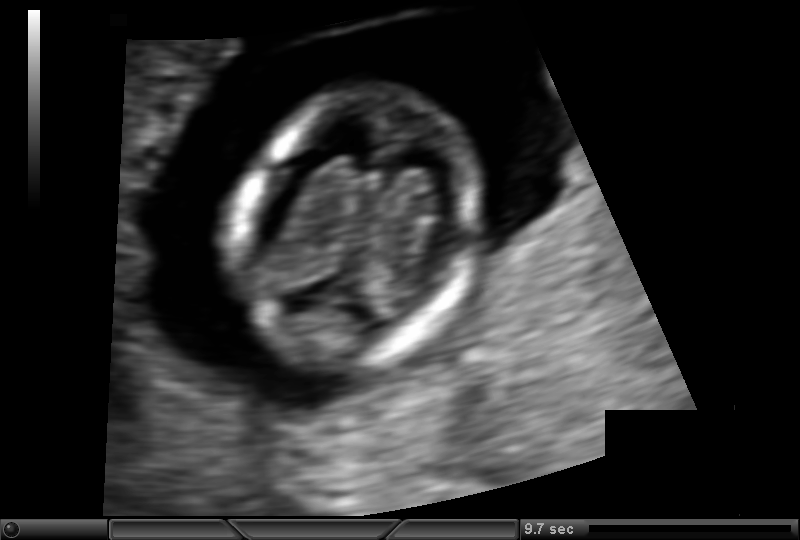
Estimate the fetal head circumference from this 2D ultrasound. Image width: 73.8 mm.

Head circumference: 78.5 mm.